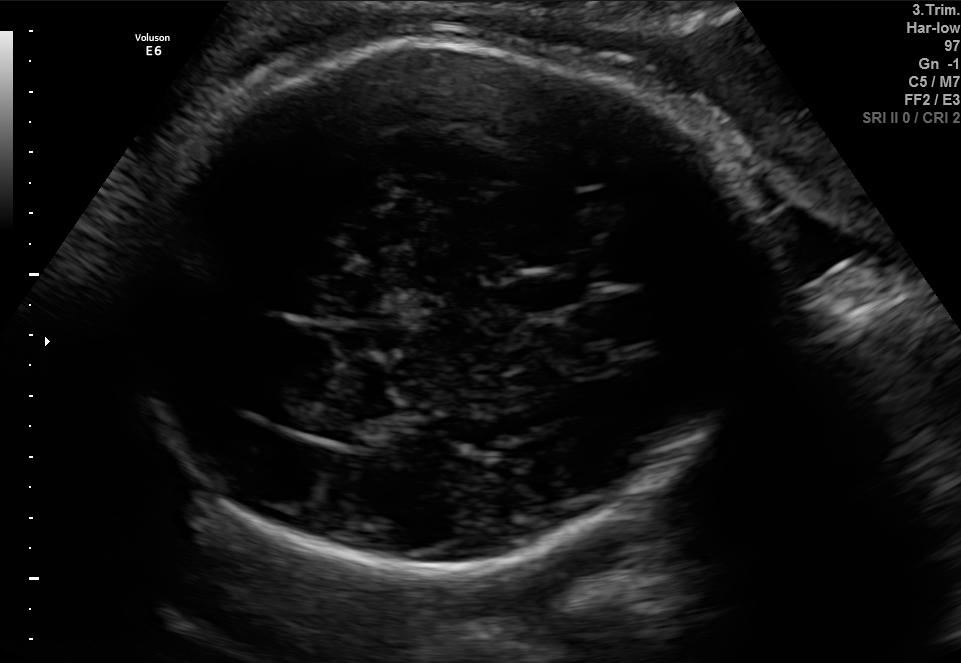
In this fetal brain, trans-ventricular plane, give bounding boxes for the head outline, cavum septum pellucidum (CSP), and lateral ventricle (LV), where visible.

Head: [108,35,781,582]